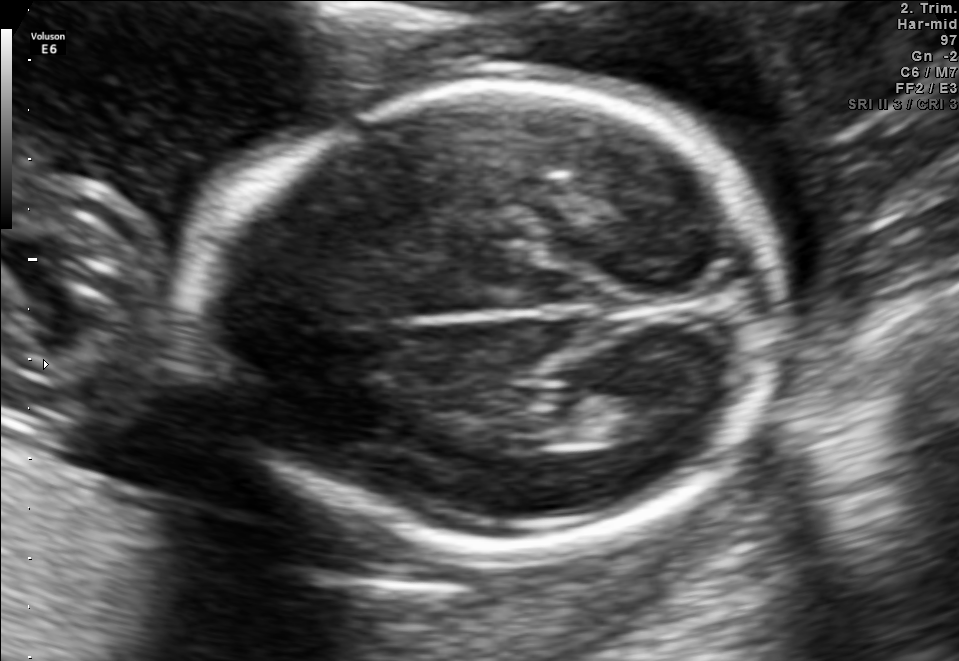
Fetal brain, trans-thalamic plane. Locate the lateral ventricle.

Lateral ventricle: [592,382,702,447]